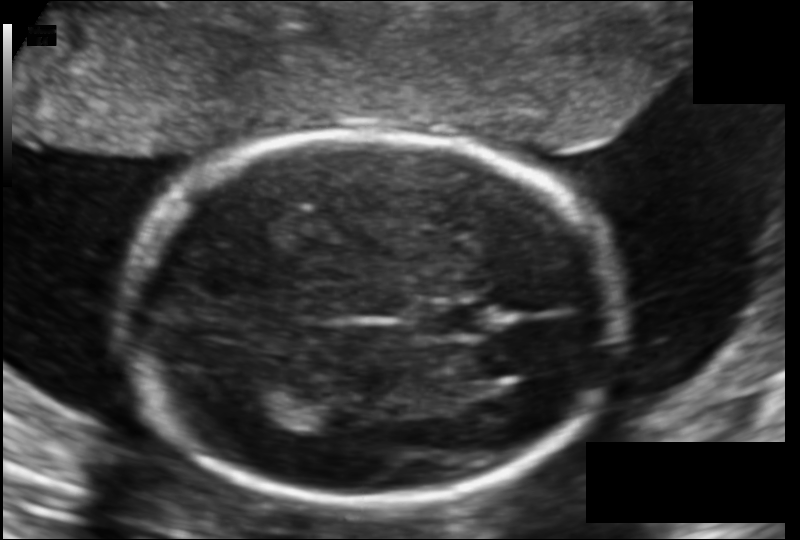
From this fetal ultrasound, estimate the head circumference (image width 98.4 mm).

Head circumference: 174.4 mm.